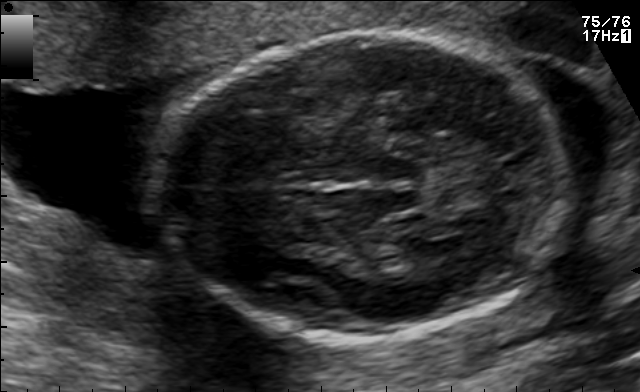
Fetal brain, trans-thalamic plane. Locate the fetal head and, if visible, the cavum septum pellucidum (CSP) and lateral ventricle (LV). Give bounding boxes as [x1,y1,x2,y2].

Head: [155,31,567,339]